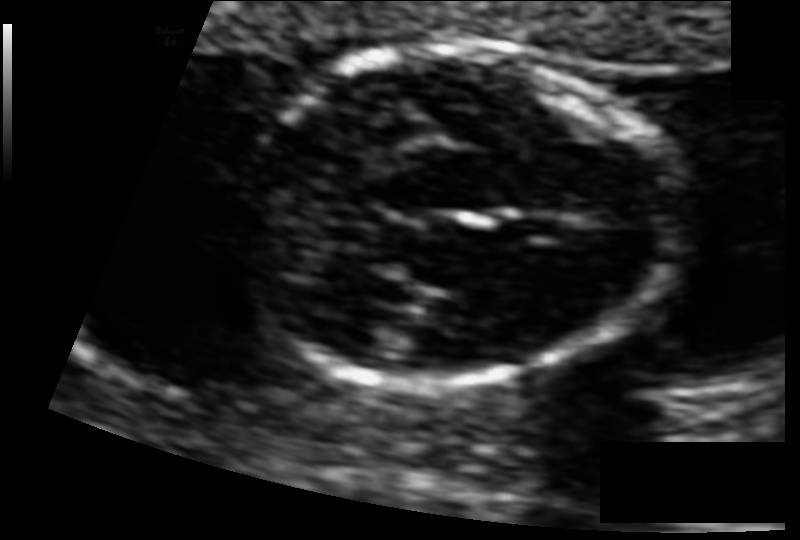
Measure the fetal head circumference shown in this ultrasound image. Image width: 58.4 mm.

Head circumference: 92.6 mm.